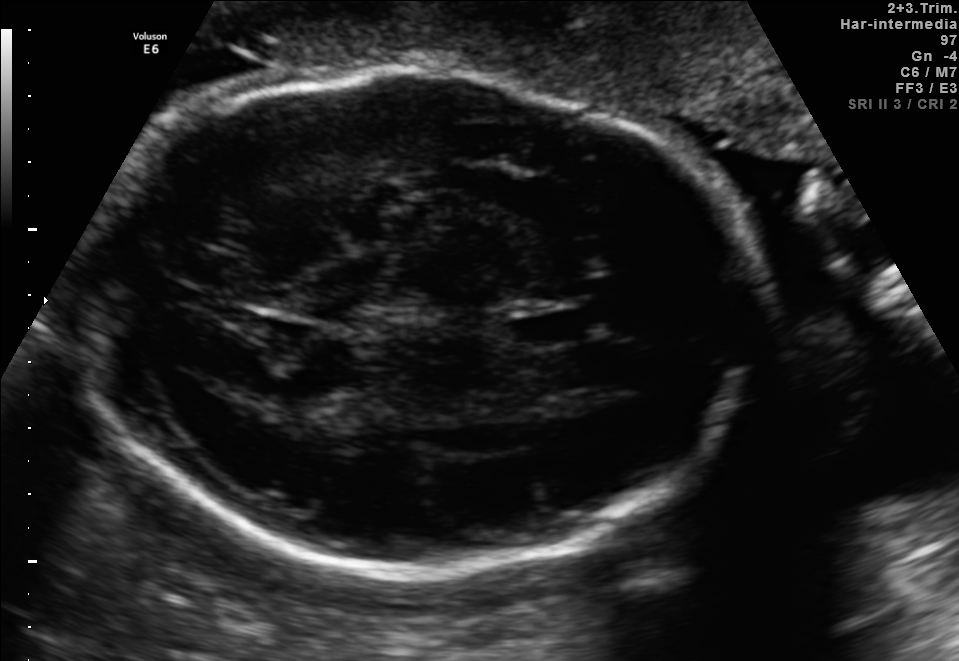
Identify the standard plane in this ultrasound image: fetal abdomen, fetal brain, fetal femur, fetal thorax, maternal cervix, or other. If it's fetal brain and one of the three standard brain planes (trans-thalamic, trans-cerebellum, trans-ventricular), name which.

Fetal brain (trans-thalamic plane)